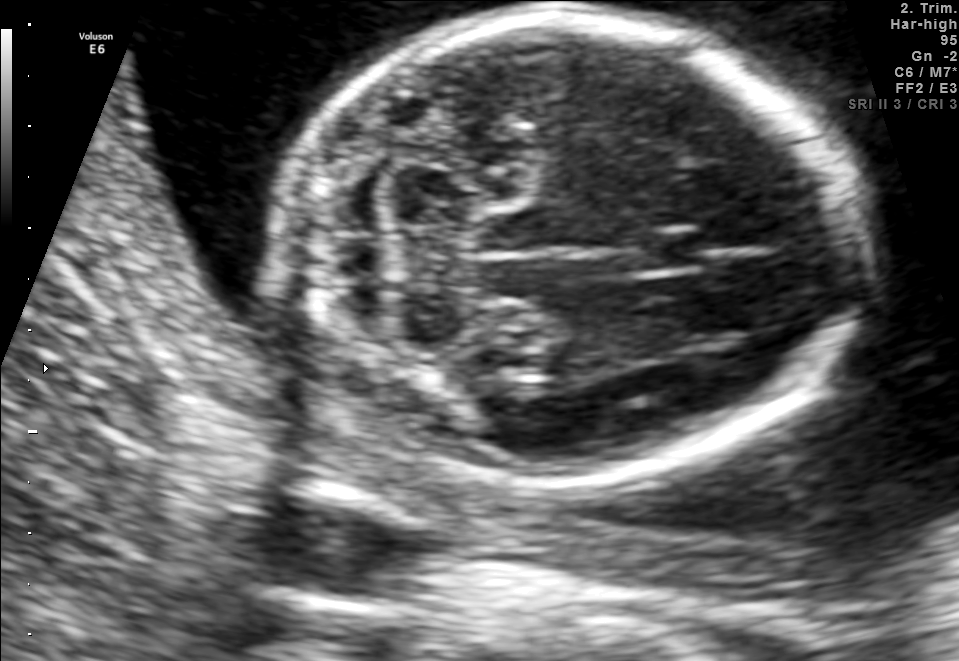
Fetal brain, trans-cerebellum plane. Locate the fetal head and, if visible, the cavum septum pellucidum (CSP) and lateral ventricle (LV). Give bounding boxes as [x1,y1,x2,y2].

Head: [275,16,856,477]
CSP: [624,225,705,277]